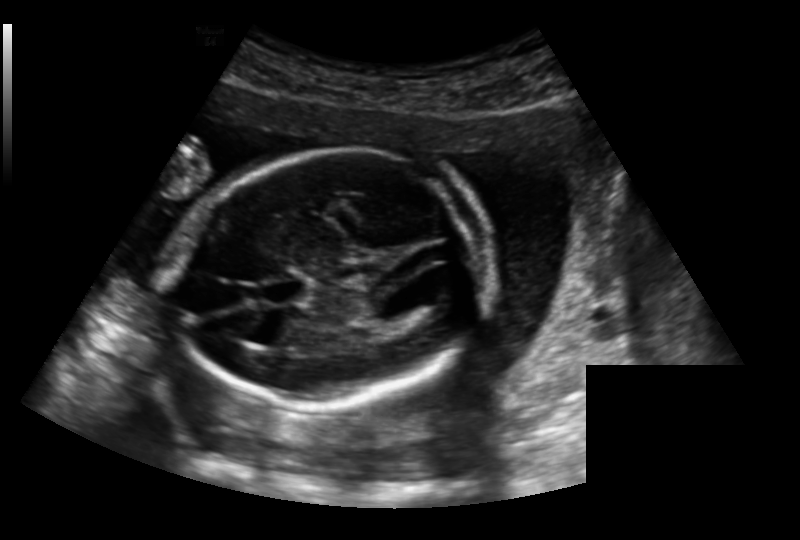
In this fetal head ultrasound, give bounding boxes for the head outline, cavum septum pellucidum (CSP), and lateral ventricle (LV), where visible. Image width: 152.5 mm.

Head: [177,149,483,404]
CSP: [263,275,307,306]
Lateral ventricle: [404,262,461,306]